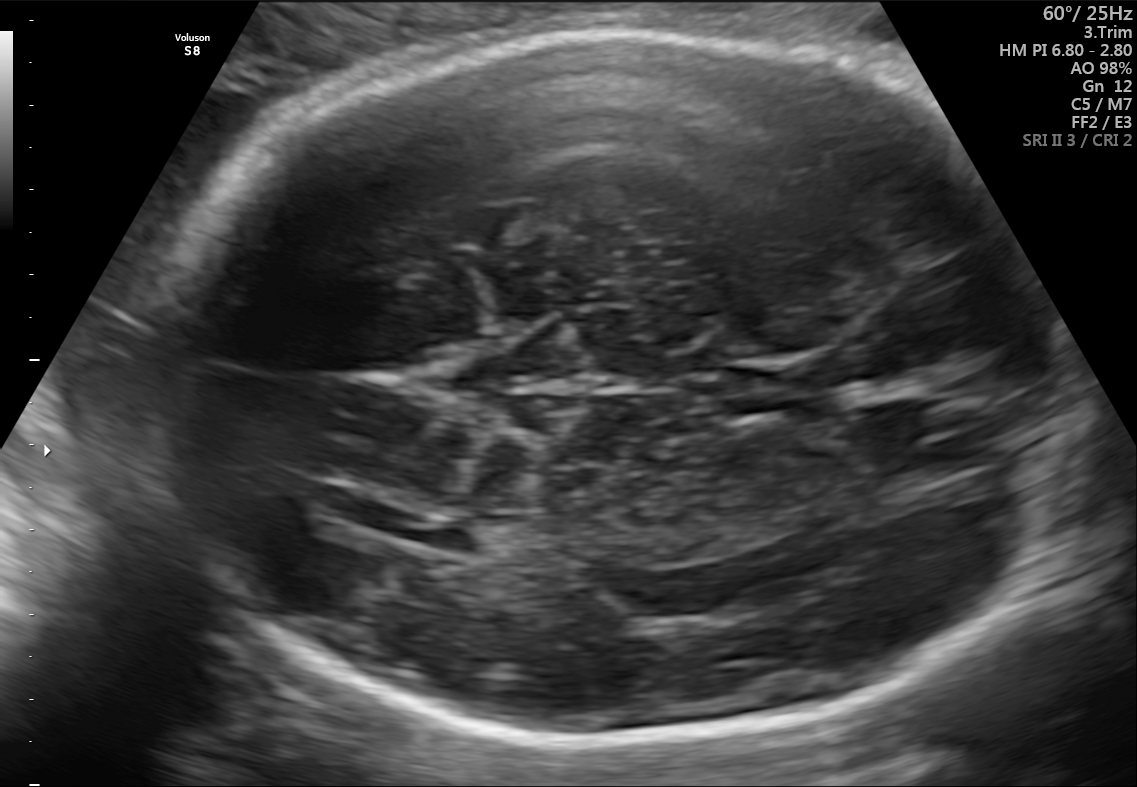
This is a 2D ultrasound frame. Does it show fetal abdomen, fetal brain, fetal femur, fetal thorax, maternal cervix, or other? If it's fetal brain and one of the three standard brain planes (trans-thalamic, trans-cerebellum, trans-ventricular), name which.

Fetal brain (trans-ventricular plane)